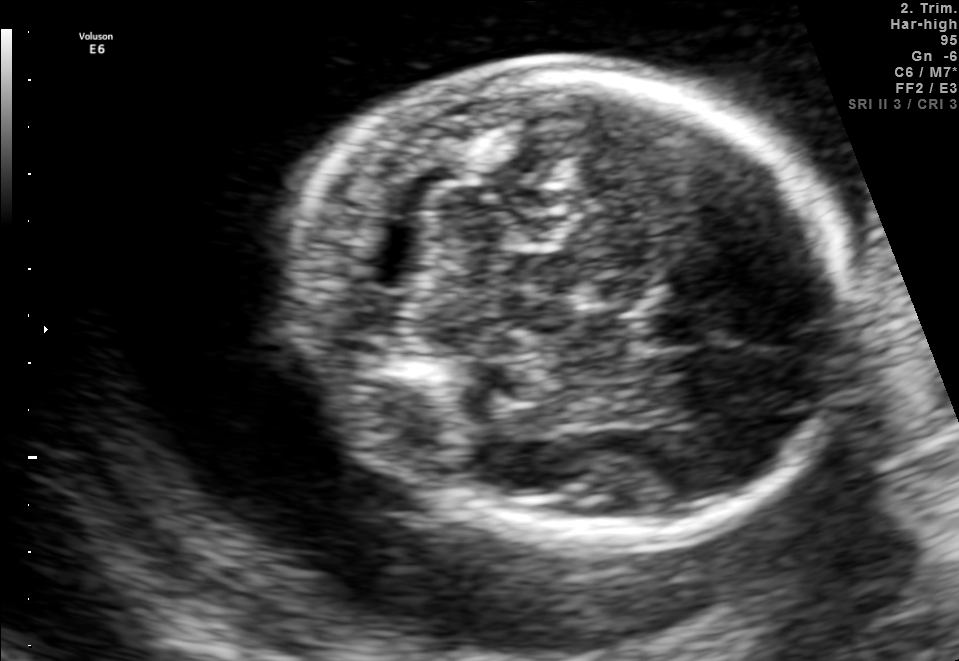
Identify the standard plane in this ultrasound image: fetal abdomen, fetal brain, fetal femur, fetal thorax, maternal cervix, or other. If it's fetal brain and one of the three standard brain planes (trans-thalamic, trans-cerebellum, trans-ventricular), name which.

Fetal brain (trans-cerebellum plane)